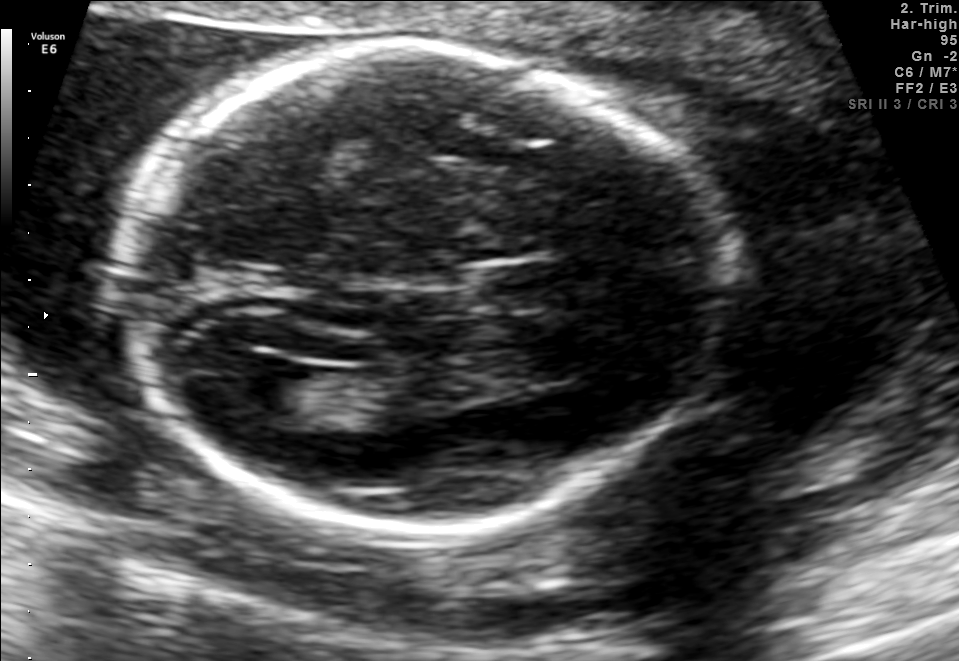
In this fetal brain, trans-ventricular plane, give the bounding box of the cavum septum pellucidum.

[480,261,553,310]